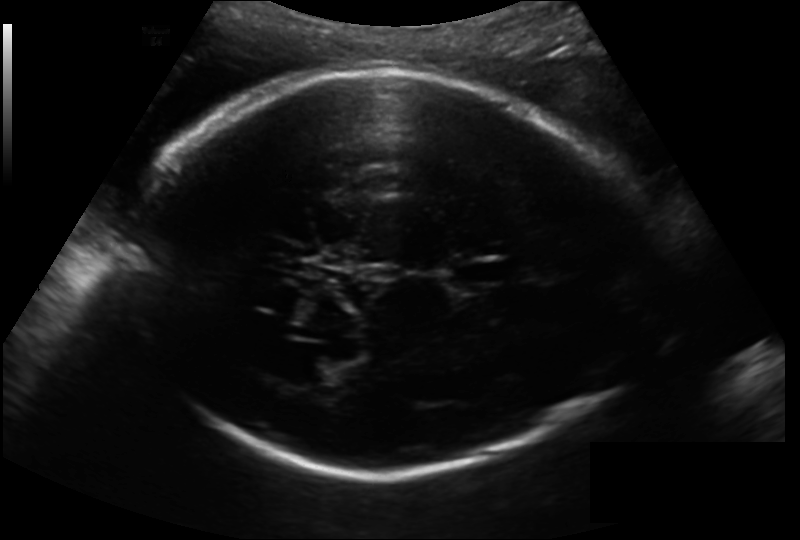
From this fetal ultrasound, estimate the head circumference (image width 154.5 mm).

Head circumference: 280.6 mm.